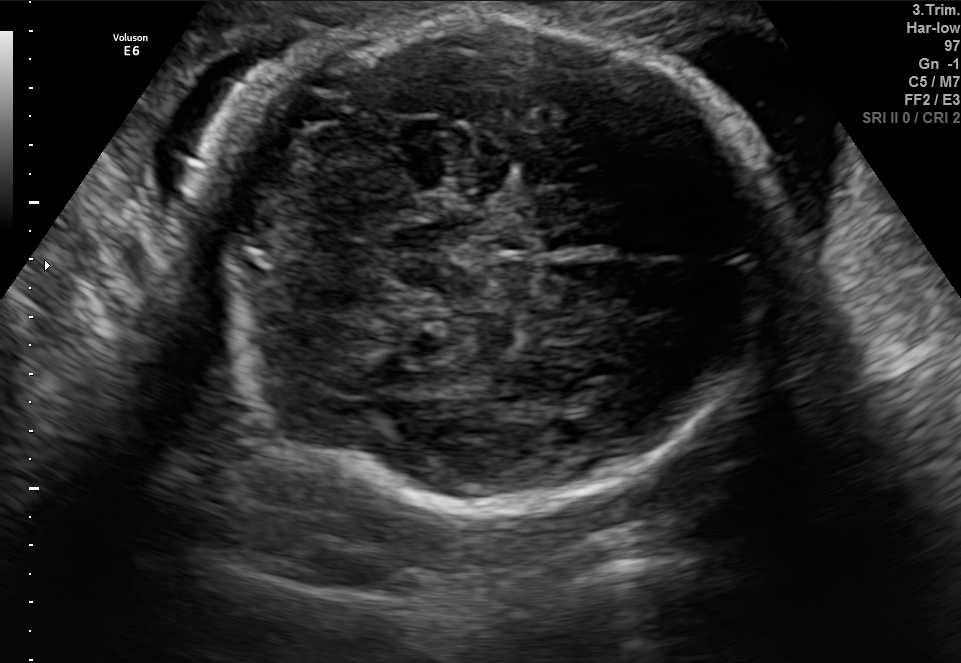
In this fetal brain, trans-cerebellum plane, give bounding boxes for the head outline, cavum septum pellucidum (CSP), and lateral ventricle (LV), where visible.

Head: [184,15,775,502]